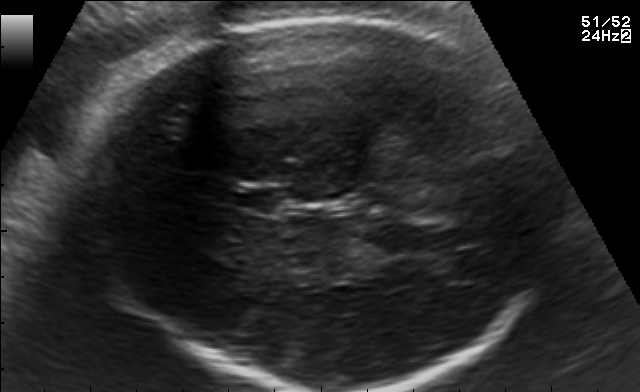
Fetal brain, trans-thalamic plane. Locate the fetal head and, if visible, the cavum septum pellucidum (CSP) and lateral ventricle (LV). Give bounding boxes as [x1,y1,x2,y2].

Head: [86,13,553,390]
CSP: [227,185,281,216]